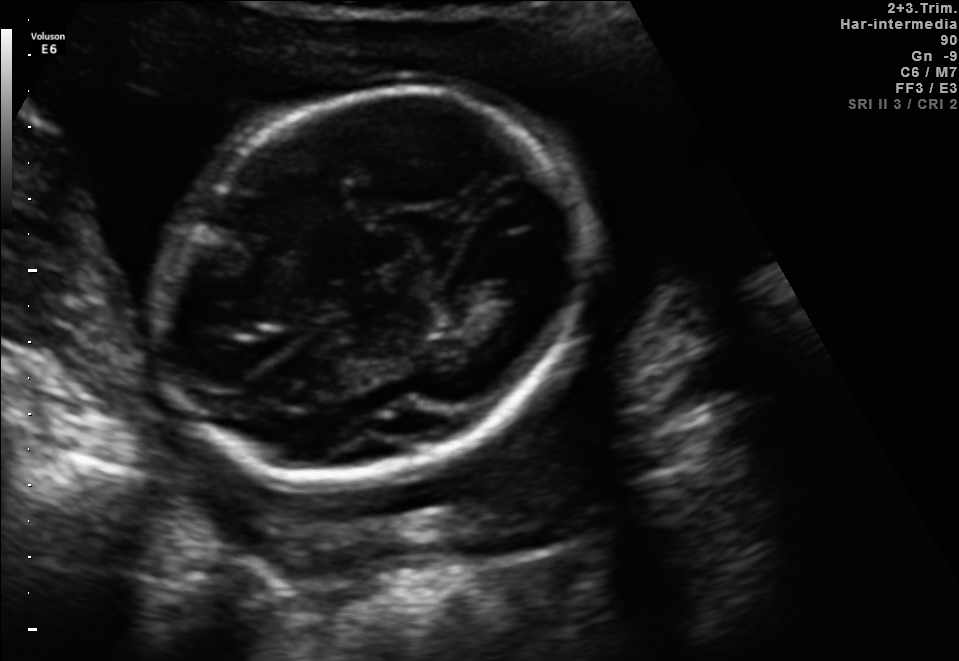
Fetal brain, trans-thalamic plane. Give [x1,y1,x2,y2] bounding boxes for each visible structure among: fetal head, CSP, LV.

Head: [157,82,588,489]